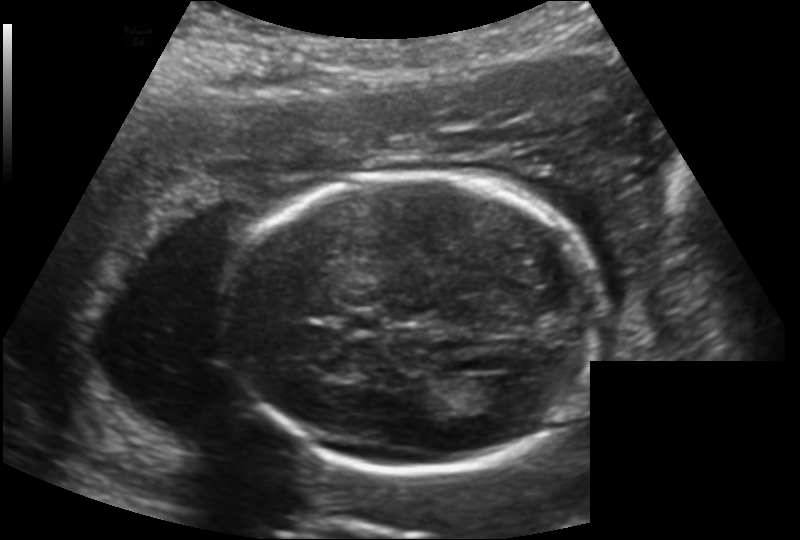
In this fetal head ultrasound, give the bounding box of the cavum septum pellucidum. Image width: 135.0 mm.

[341,311,383,333]